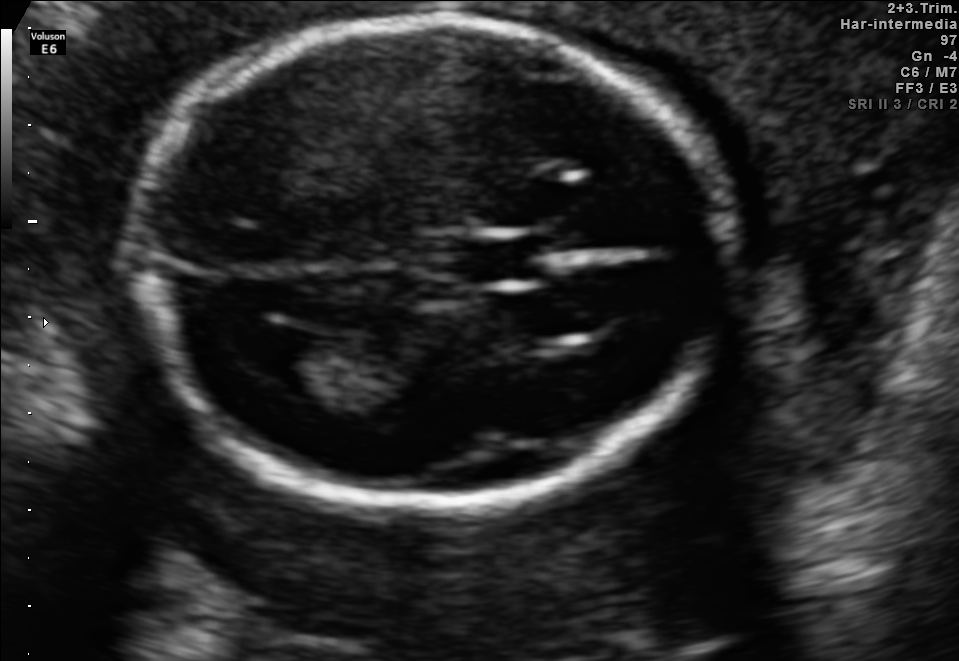
Fetal brain, trans-ventricular plane. Locate the fetal head and, if visible, the cavum septum pellucidum (CSP) and lateral ventricle (LV). Give bounding boxes as [x1,y1,x2,y2].

Head: [120,13,741,512]
CSP: [442,239,561,282]
Lateral ventricle: [225,312,330,390]